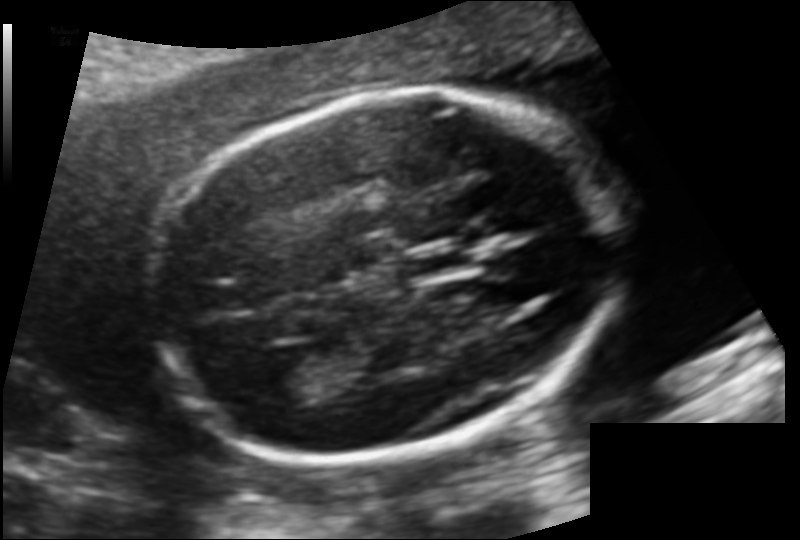
Fetal head ultrasound. Image width: 96.3 mm. Locate the fetal head and, if visible, the cavum septum pellucidum (CSP) and lateral ventricle (LV). Give bounding boxes as [x1,y1,x2,y2].

Head: [152,92,613,459]
CSP: [405,243,469,282]
Lateral ventricle: [256,352,337,411]